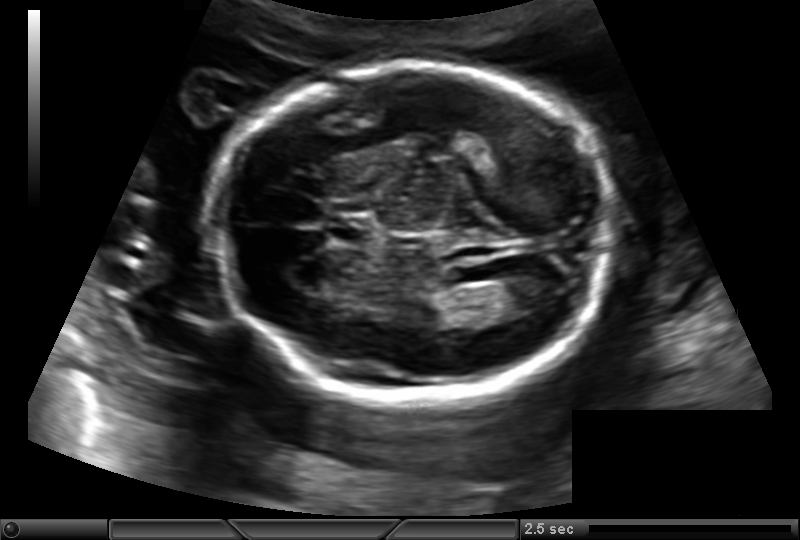
Fetal head ultrasound. Image width: 116.2 mm. Locate the fetal head.

Head: [213,65,619,396]